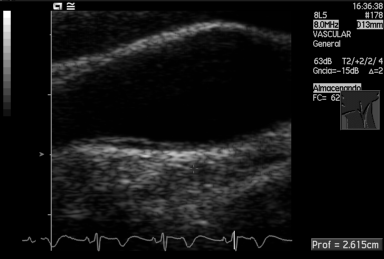
Identify the standard plane in this ultrasound image: fetal abdomen, fetal brain, fetal femur, fetal thorax, maternal cervix, or other. If it's fetal brain and one of the three standard brain planes (trans-thalamic, trans-cerebellum, trans-ventricular), name which.

Other